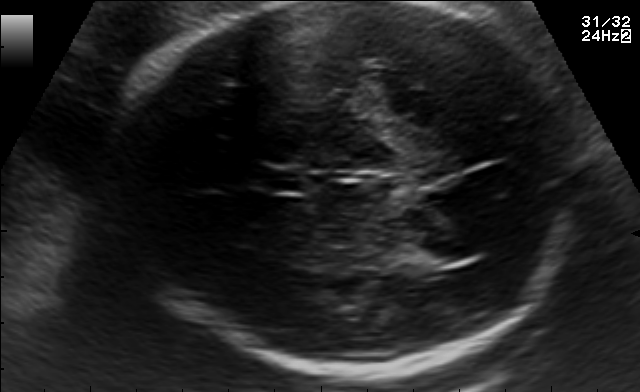
Fetal brain, trans-thalamic plane. Locate the fetal head and, if visible, the cavum septum pellucidum (CSP) and lateral ventricle (LV). Give bounding boxes as [x1,y1,x2,y2].

Head: [118,2,593,375]
CSP: [267,168,307,192]
Lateral ventricle: [409,227,485,275]